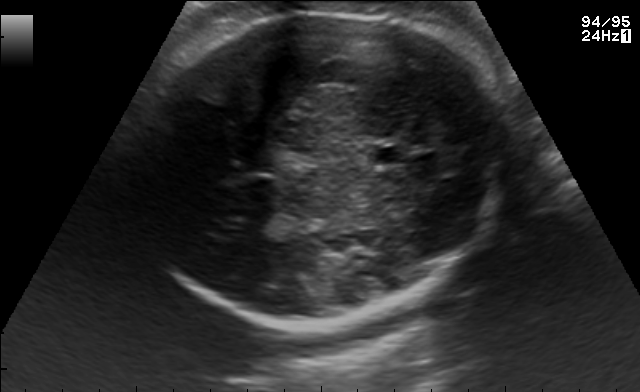
Fetal brain, trans-thalamic plane. Where is the fetal head?

Head bounding box: [133,11,507,323]